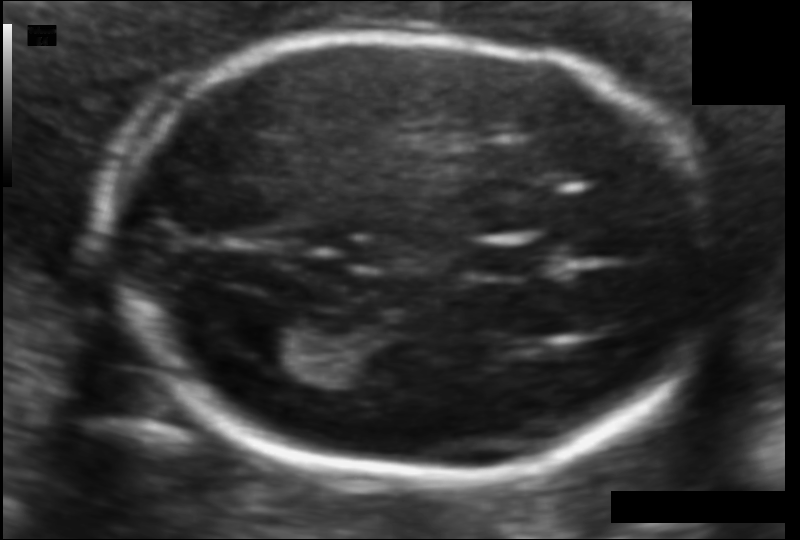
Fetal head ultrasound. Image width: 75.5 mm. Where is the cavum septum pellucidum?

CSP bounding box: [471,240,539,279]